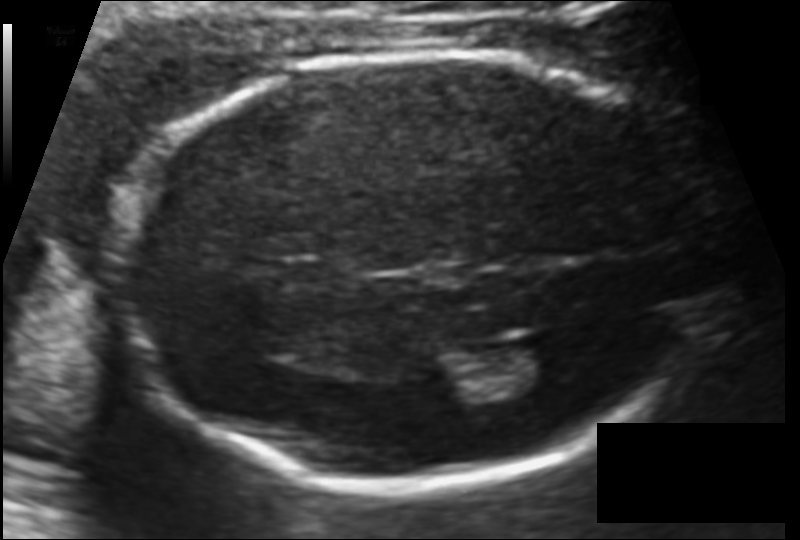
Estimate the fetal head circumference from this 2D ultrasound. Image width: 91.0 mm.

Head circumference: 190.9 mm.